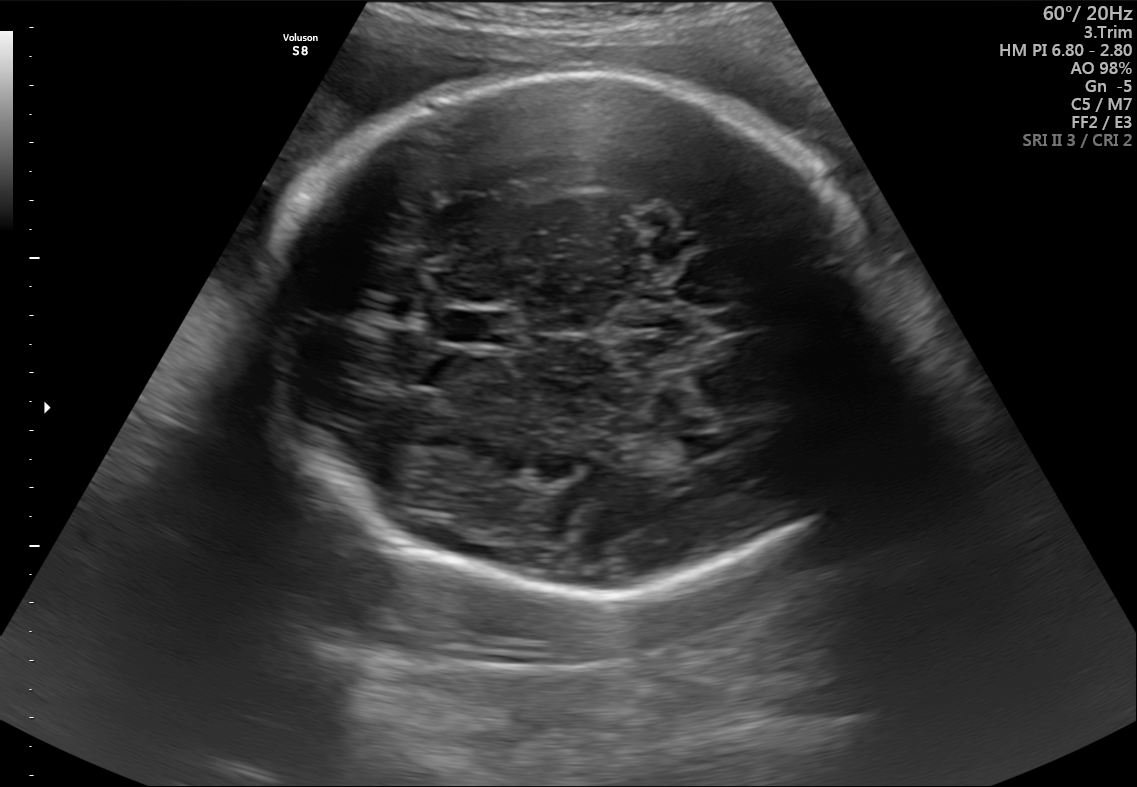
Fetal brain, trans-thalamic plane. Locate the fetal head.

Head: [269,71,903,599]